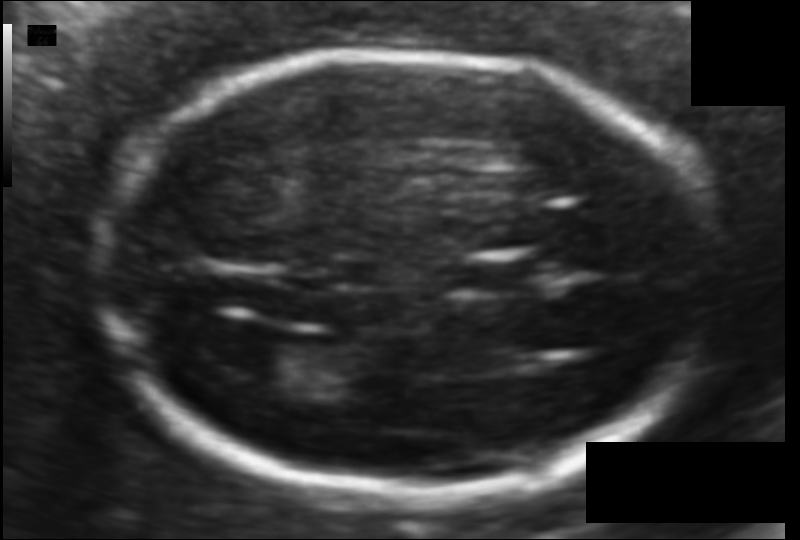
Fetal head ultrasound. Image width: 75.4 mm. Locate the fetal head and, if visible, the cavum septum pellucidum (CSP) and lateral ventricle (LV). Give bounding boxes as [x1,y1,x2,y2].

Head: [103,52,713,499]
CSP: [470,256,541,294]
Lateral ventricle: [222,337,312,390]